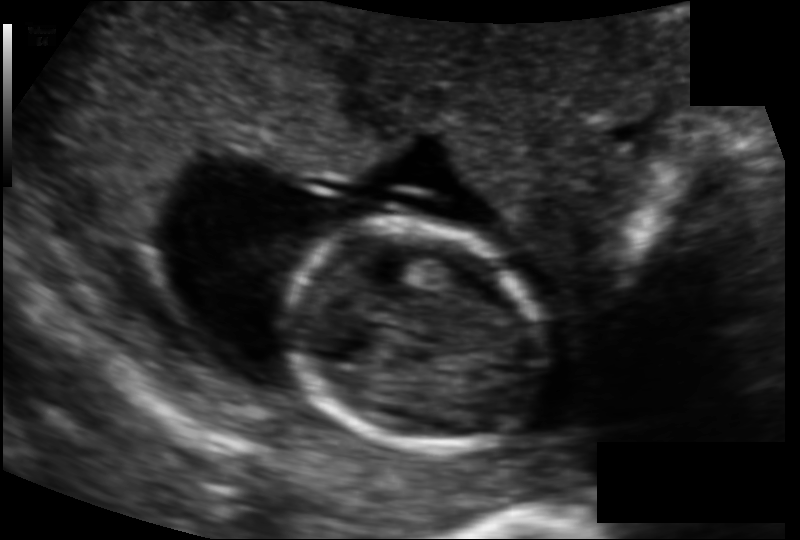
In this fetal head ultrasound, give the bounding box of the fetal head. Image width: 91.0 mm.

[288,221,547,449]